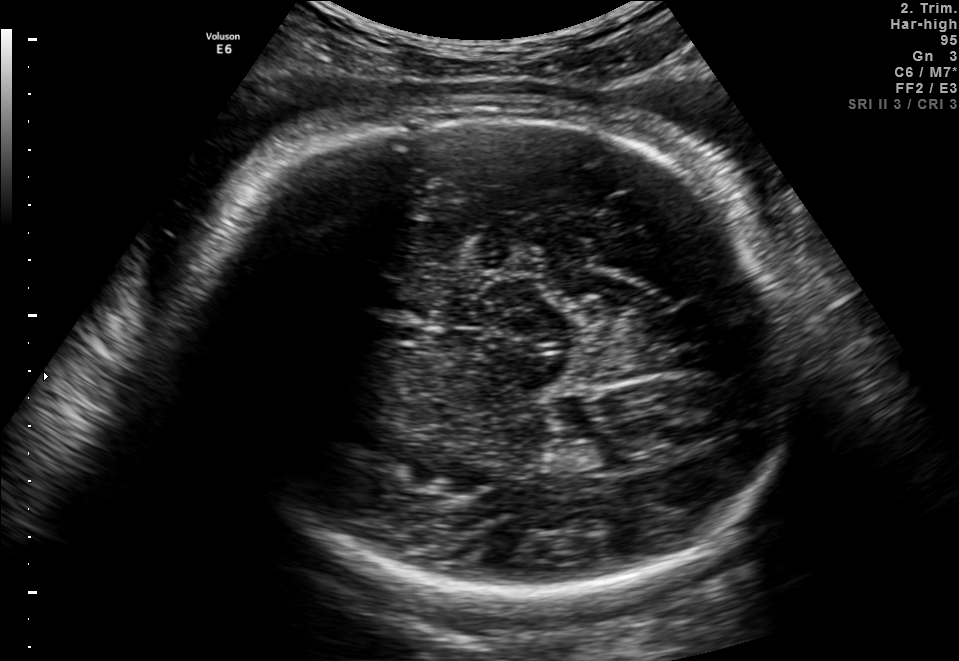
Fetal brain, trans-thalamic plane. Locate the fetal head and, if visible, the cavum septum pellucidum (CSP) and lateral ventricle (LV). Give bounding boxes as [x1,y1,x2,y2].

Head: [193,116,804,601]